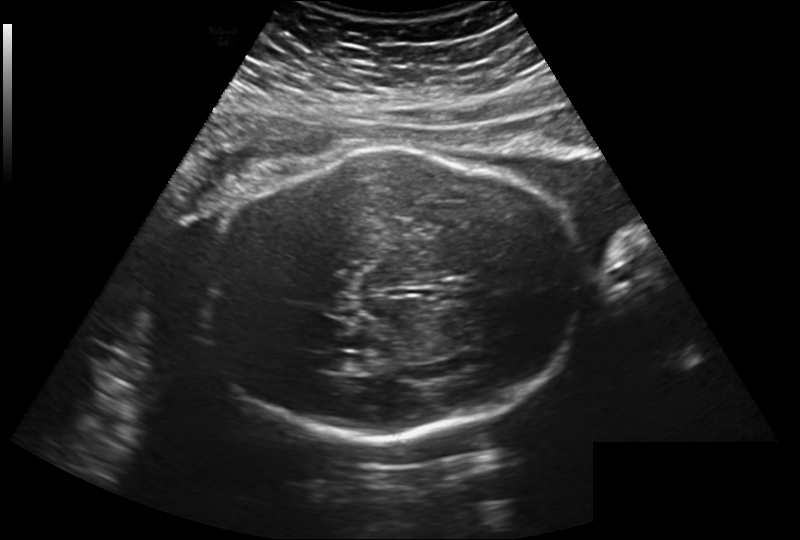
Fetal head ultrasound. Image width: 208.3 mm. Locate the lateral ventricle.

Lateral ventricle: [326,352,364,373]